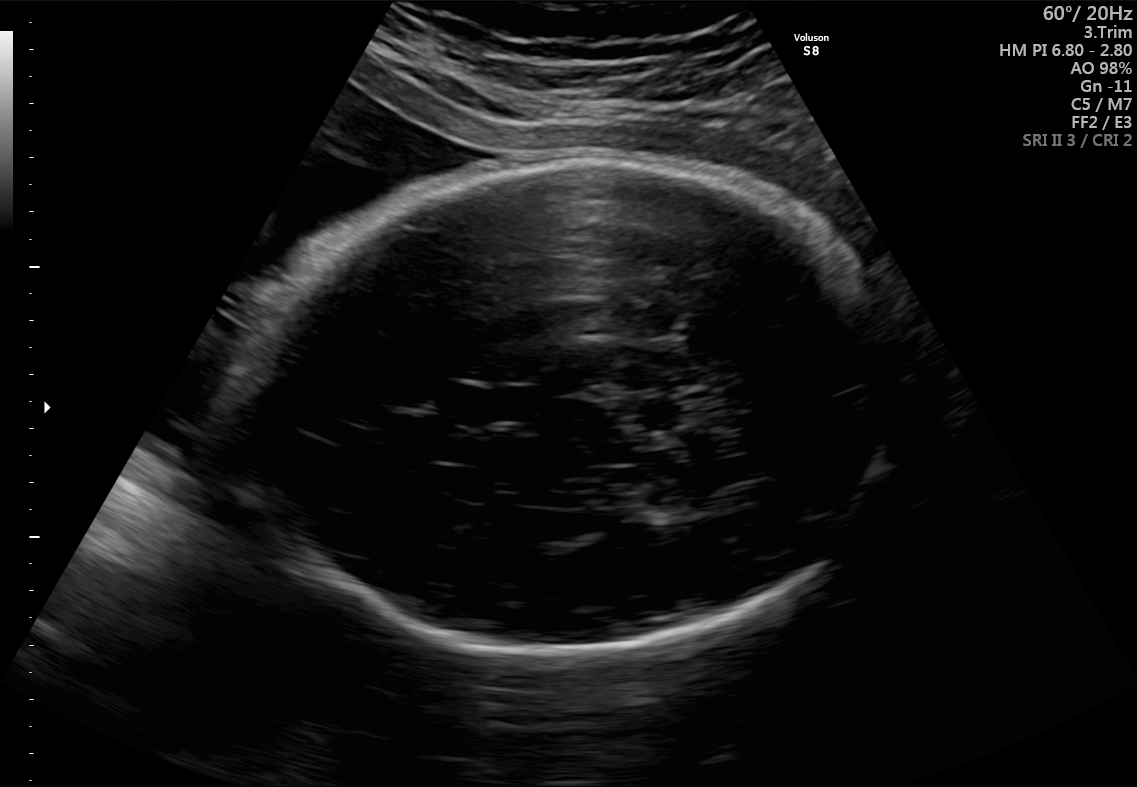
In this fetal brain, trans-thalamic plane, give bounding boxes for the head outline, cavum septum pellucidum (CSP), and lateral ventricle (LV), where visible.

Head: [225,154,909,662]